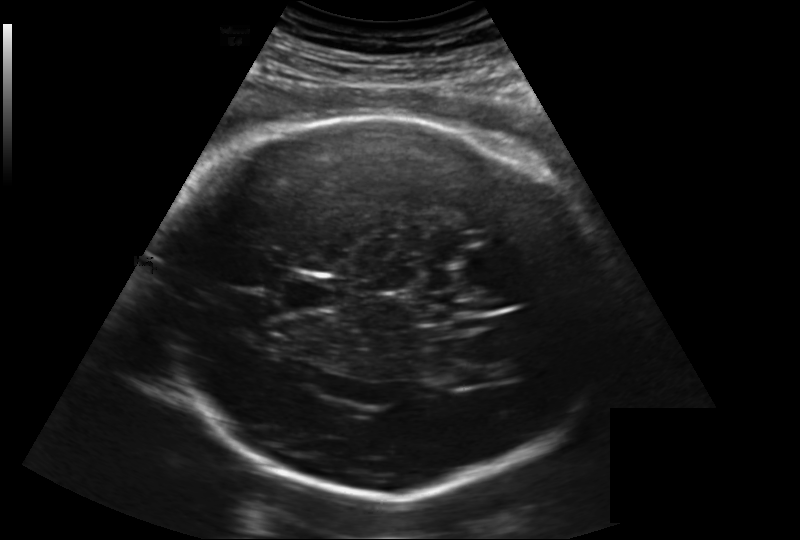
Fetal head ultrasound. Image width: 175.3 mm. Locate the cavum septum pellucidum.

CSP: [280,278,336,311]